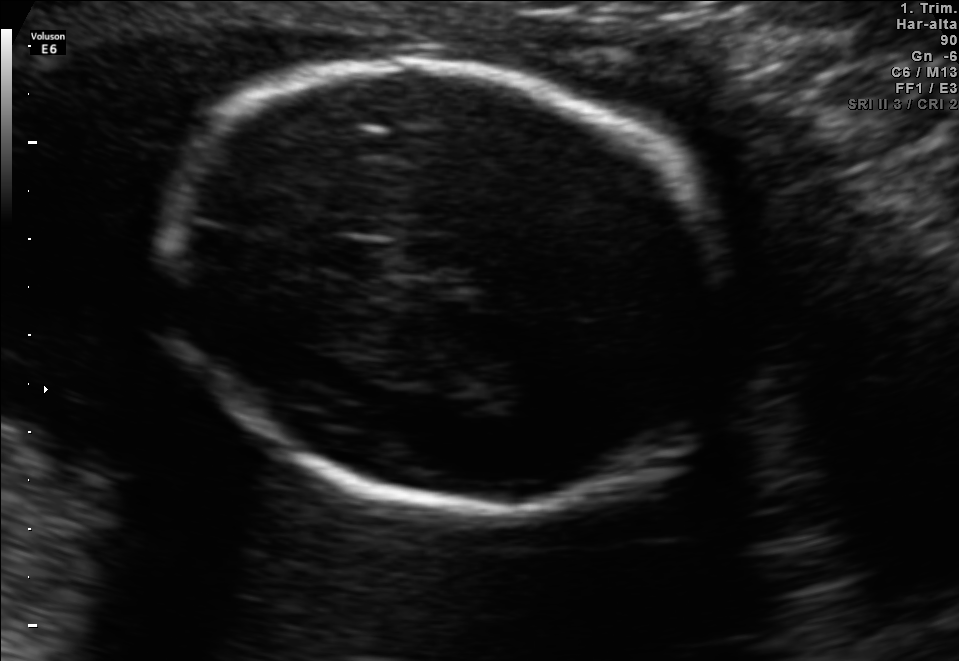
In this fetal brain, trans-thalamic plane, give the bounding box of the cavum septum pellucidum.

[328,238,394,274]